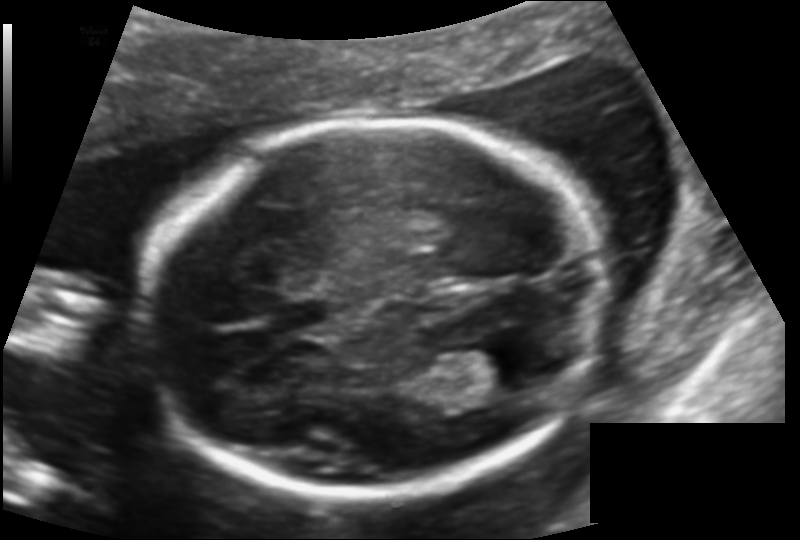
In this fetal head ultrasound, give the bounding box of the lateral ventricle. Image width: 105.2 mm.

[450,338,542,395]